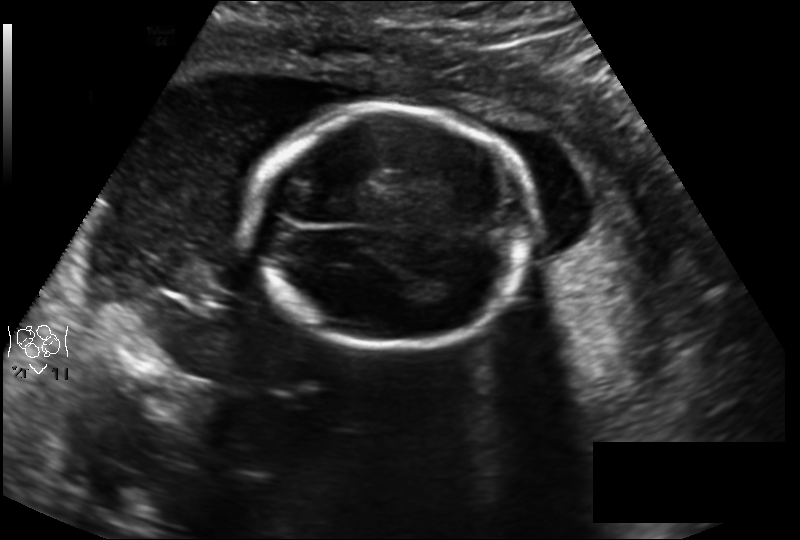
Fetal head ultrasound. Image width: 155.0 mm. Locate the fetal head.

Head: [253,105,532,350]